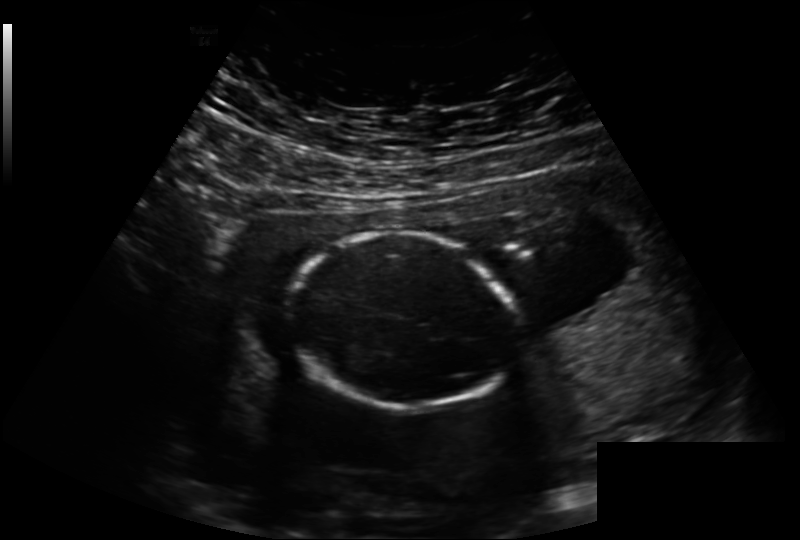
Fetal head ultrasound. Image width: 177.0 mm. Locate the fetal head and, if visible, the cavum septum pellucidum (CSP) and lateral ventricle (LV). Give bounding boxes as [x1,y1,x2,y2].

Head: [290,232,518,409]